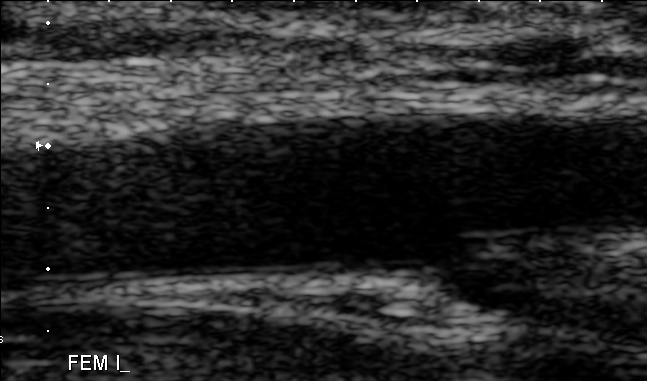
Classify this ultrasound image as one of these — fetal abdomen, fetal brain, fetal femur, fetal thorax, maternal cervix, or other. If it's fetal brain and one of the three standard brain planes (trans-thalamic, trans-cerebellum, trans-ventricular), name which.

Other